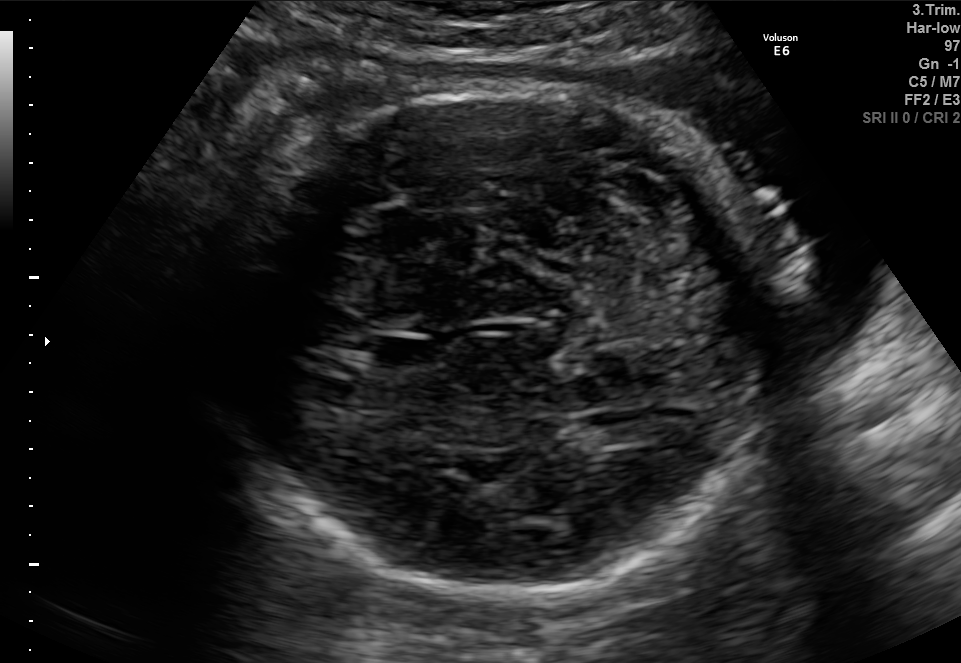
Fetal brain, trans-cerebellum plane. Where is the fetal head?

Head bounding box: [209,87,780,590]